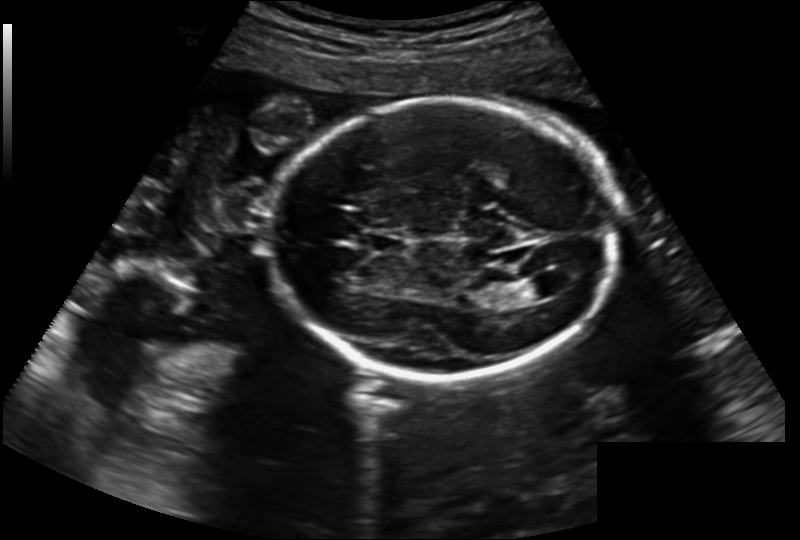
Estimate the fetal head circumference from this 2D ultrasound.

Head circumference: 204.6 mm (image width 161.7 mm).